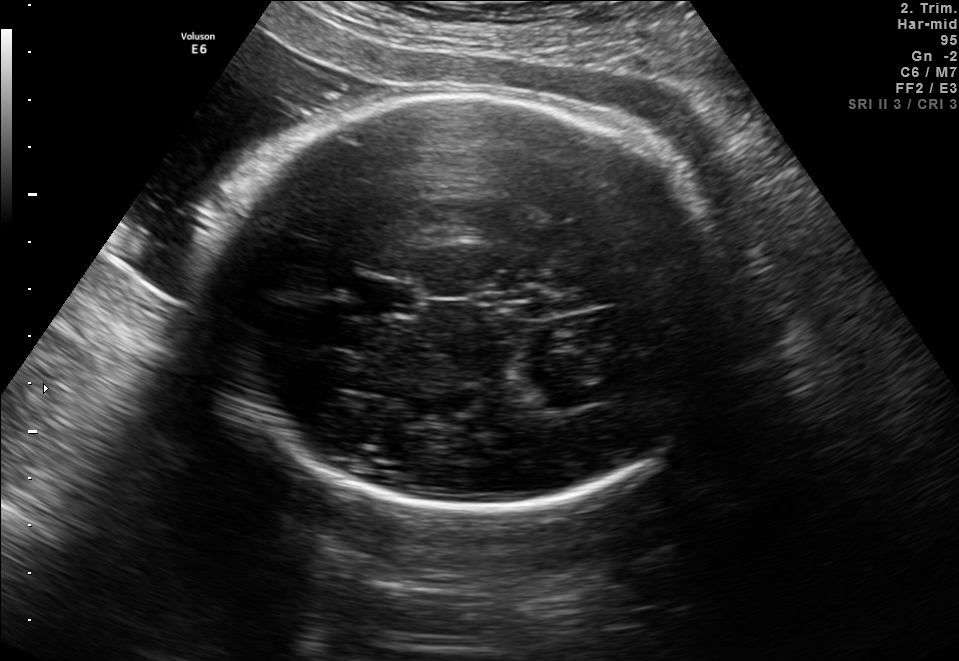
Fetal brain, trans-thalamic plane. Locate the lateral ventricle.

Lateral ventricle: [528,380,608,415]